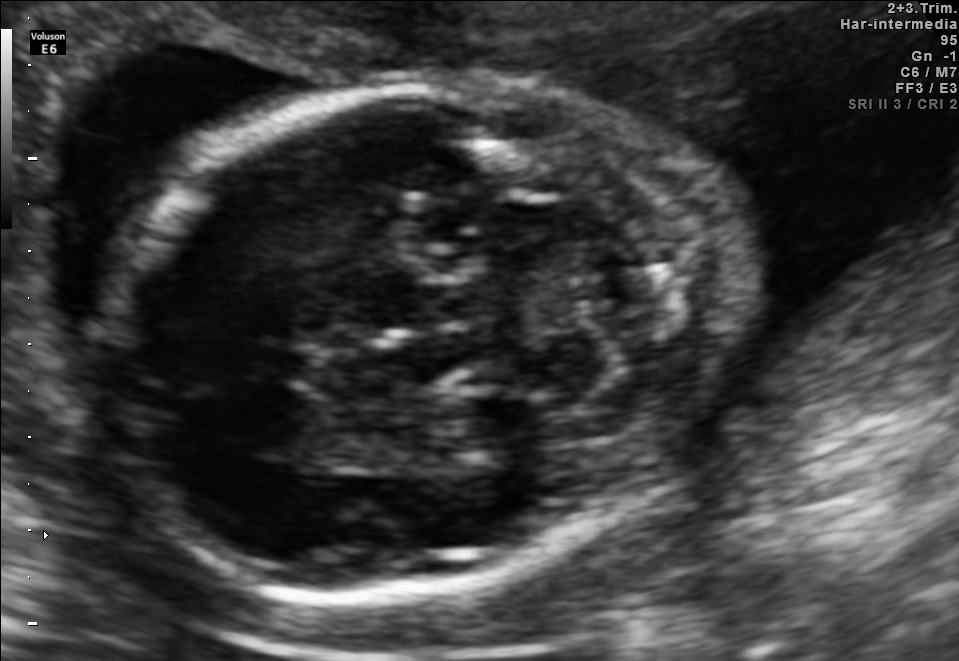
Fetal brain, trans-cerebellum plane. Give [x1,y1,x2,y2] bounding boxes for each visible structure among: fetal head, CSP, LV.

Head: [102,78,745,591]